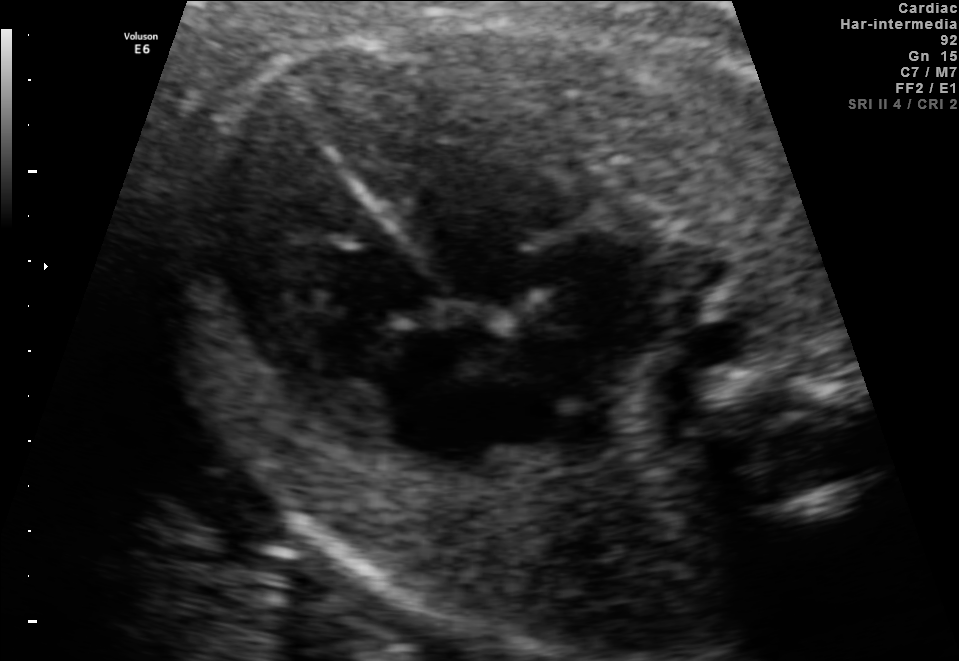
Identify the standard plane in this ultrasound image: fetal abdomen, fetal brain, fetal femur, fetal thorax, maternal cervix, or other. If it's fetal brain and one of the three standard brain planes (trans-thalamic, trans-cerebellum, trans-ventricular), name which.

Fetal thorax